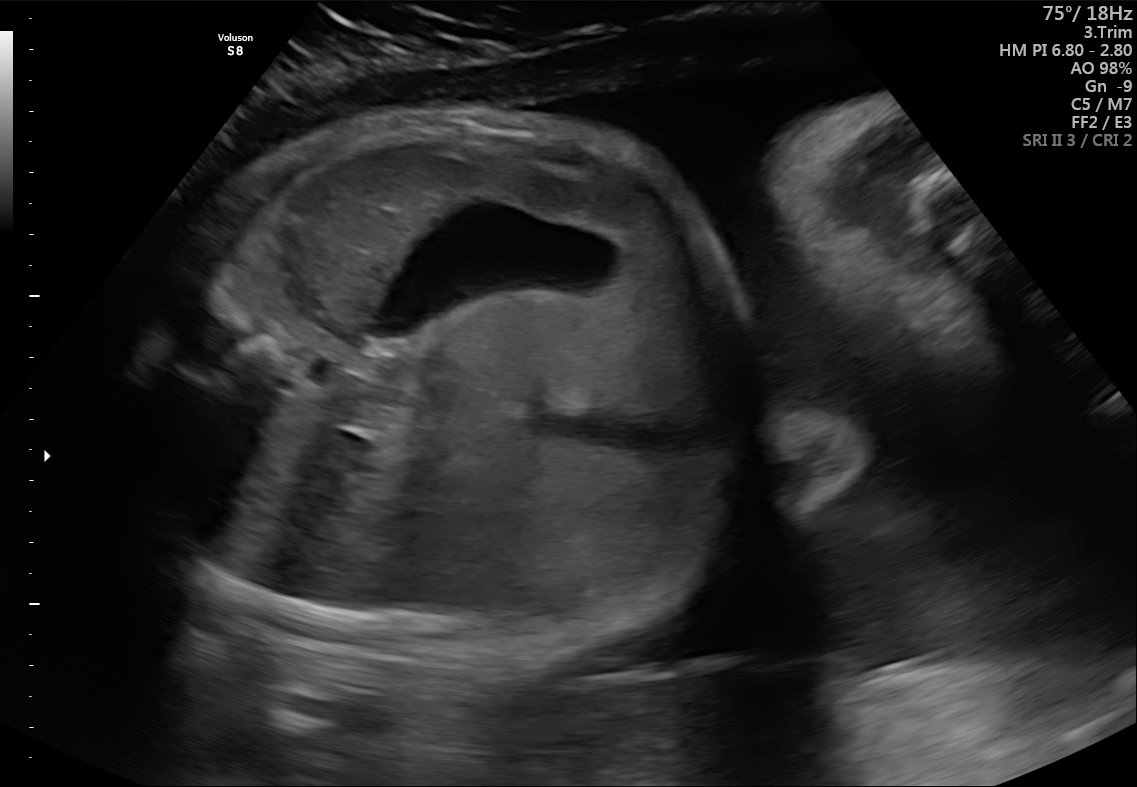
This is a 2D ultrasound frame. Does it show fetal abdomen, fetal brain, fetal femur, fetal thorax, maternal cervix, or other? If it's fetal brain and one of the three standard brain planes (trans-thalamic, trans-cerebellum, trans-ventricular), name which.

Fetal abdomen